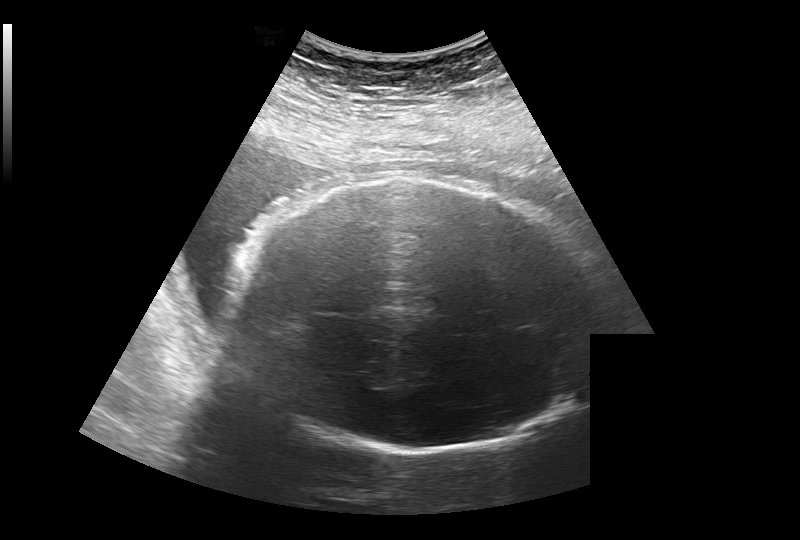
Measure the fetal head circumference shown in this ultrasound image. Image width: 246.2 mm.

Head circumference: 315.0 mm.